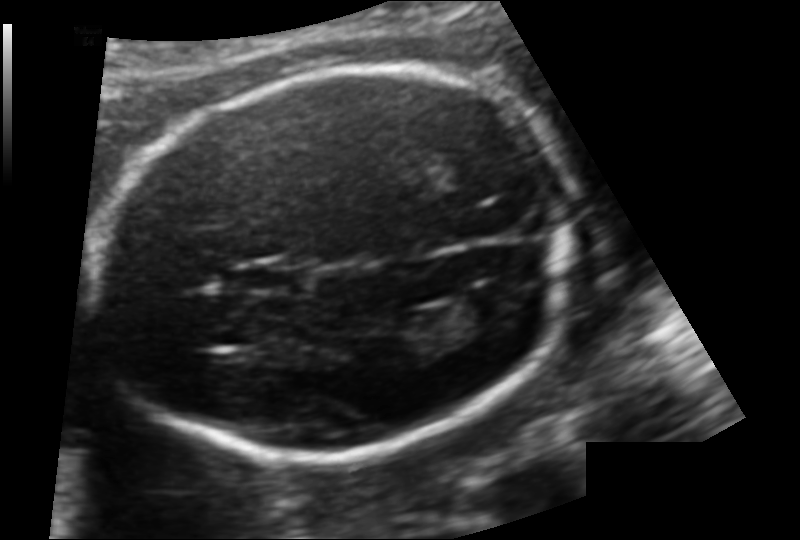
Estimate the fetal head circumference from this 2D ultrasound. Image width: 98.8 mm.

Head circumference: 174.3 mm.